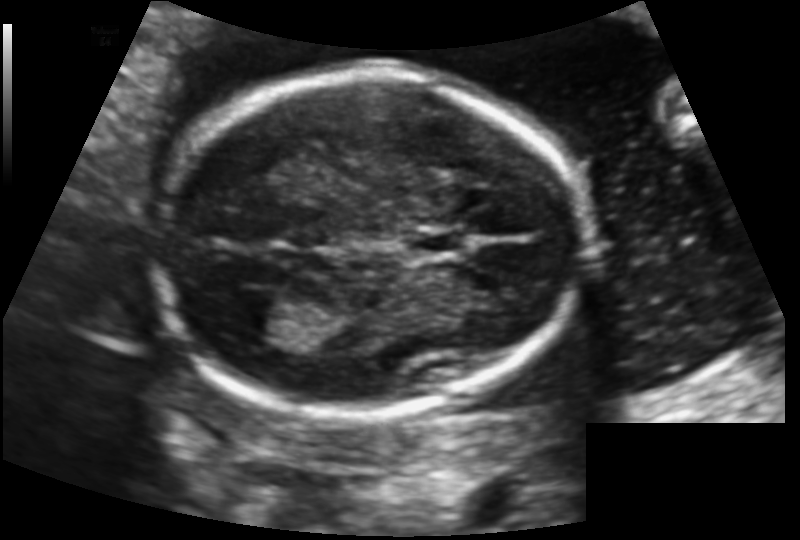
Estimate the fetal head circumference from this 2D ultrasound. Image width: 103.6 mm.

Head circumference: 163.3 mm.